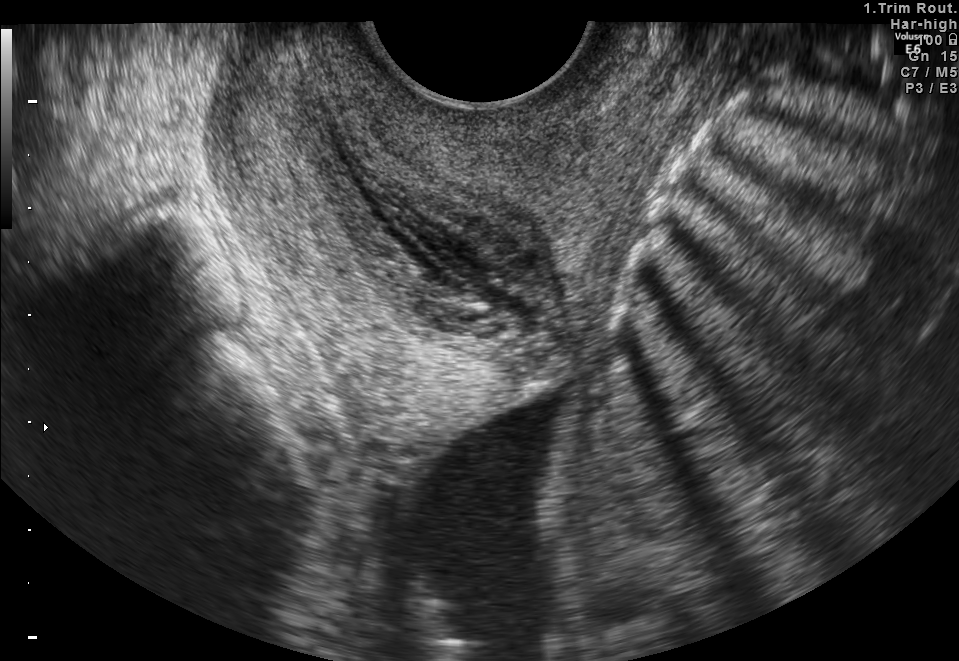
This is a 2D ultrasound frame. Does it show fetal abdomen, fetal brain, fetal femur, fetal thorax, maternal cervix, or other? If it's fetal brain and one of the three standard brain planes (trans-thalamic, trans-cerebellum, trans-ventricular), name which.

Maternal cervix